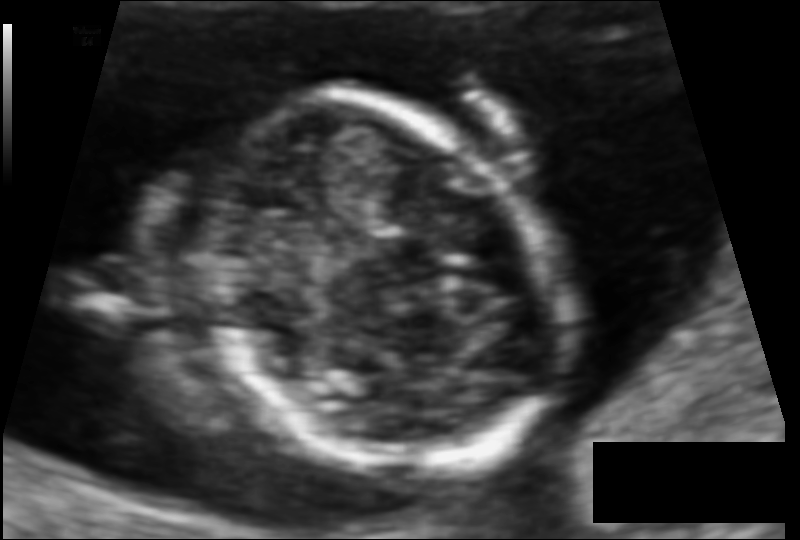
Fetal head ultrasound. Image width: 68.0 mm. Locate the fetal head and, if visible, the cavum septum pellucidum (CSP) and lateral ventricle (LV). Give bounding boxes as [x1,y1,x2,y2].

Head: [193,99,567,471]